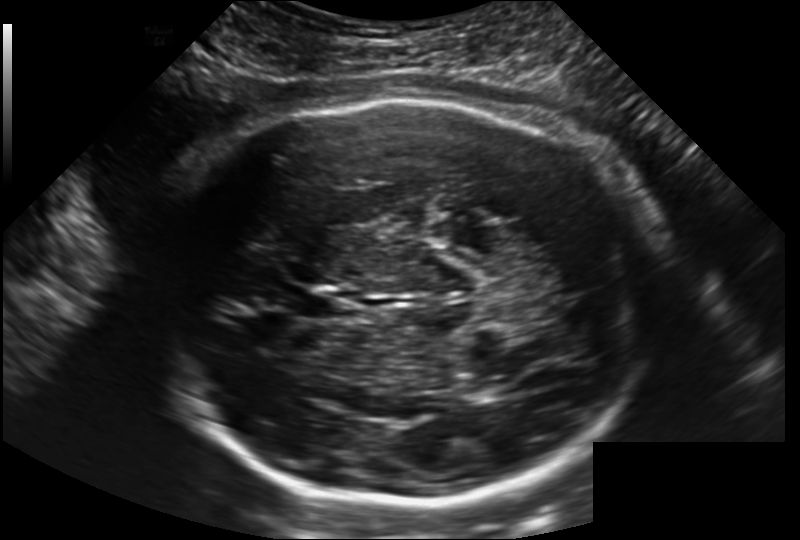
Fetal head ultrasound. Image width: 161.6 mm. Locate the cavum septum pellucidum.

CSP: [286,287,343,321]